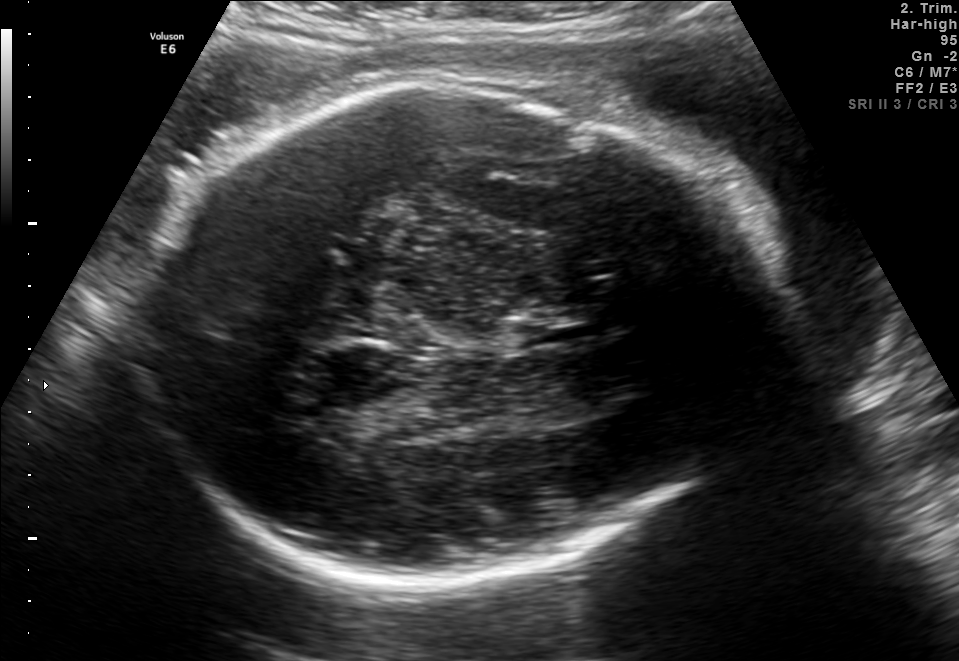
Fetal brain, trans-thalamic plane. Locate the fetal head.

Head: [130,78,765,585]